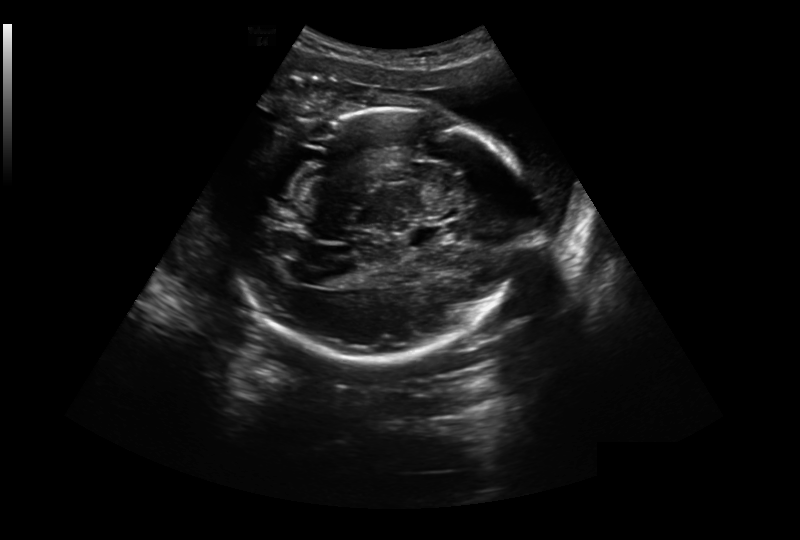
Fetal head ultrasound. Image width: 243.0 mm. Locate the cavum septum pellucidum.

CSP: [405,222,445,249]